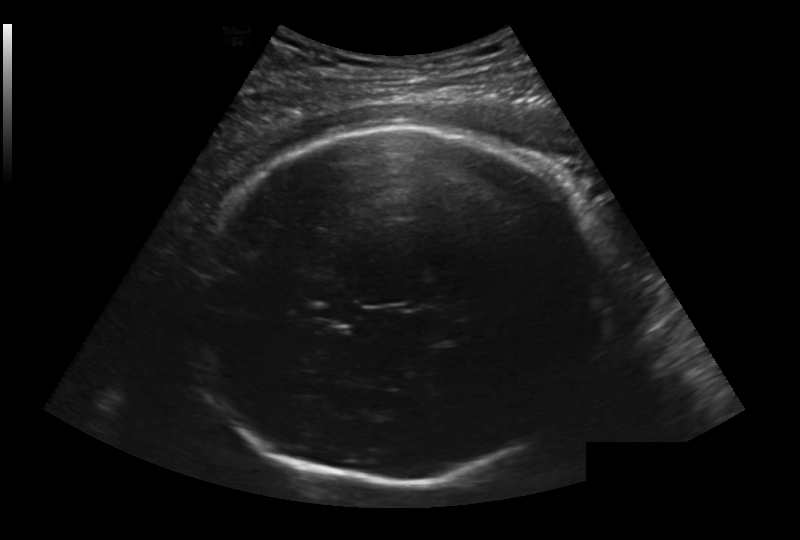
In this fetal head ultrasound, give the bounding box of the fetal head. Image width: 188.7 mm.

[198,125,607,485]